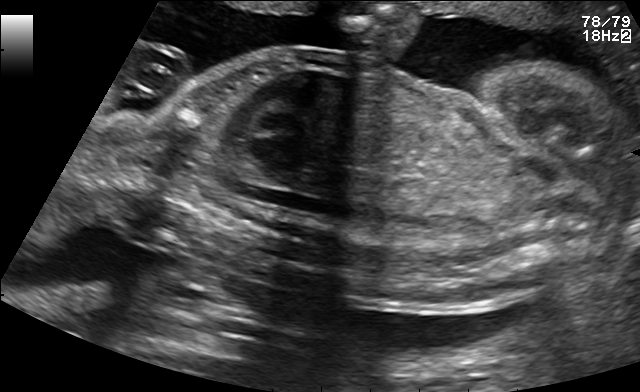
This is a 2D ultrasound frame. Does it show fetal abdomen, fetal brain, fetal femur, fetal thorax, maternal cervix, or other? If it's fetal brain and one of the three standard brain planes (trans-thalamic, trans-cerebellum, trans-ventricular), name which.

Other